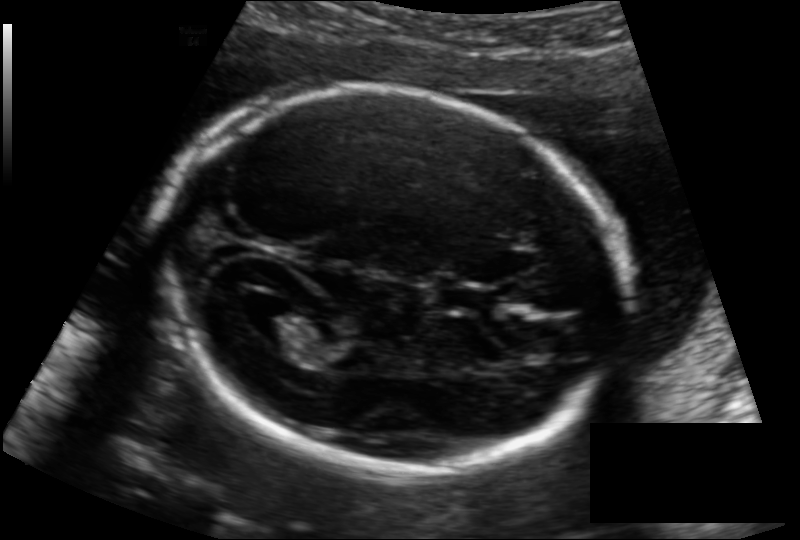
Estimate the fetal head circumference from this 2D ultrasound.

Head circumference: 180.8 mm (image width 106.5 mm).